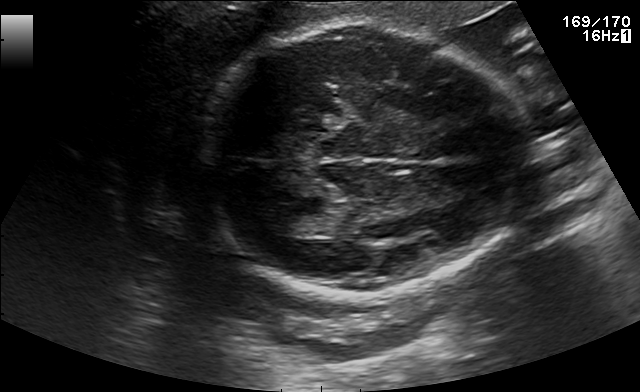
In this fetal brain, trans-thalamic plane, give bounding boxes for the head outline, cavum septum pellucidum (CSP), and lateral ventricle (LV), where visible.

Head: [196,23,530,297]